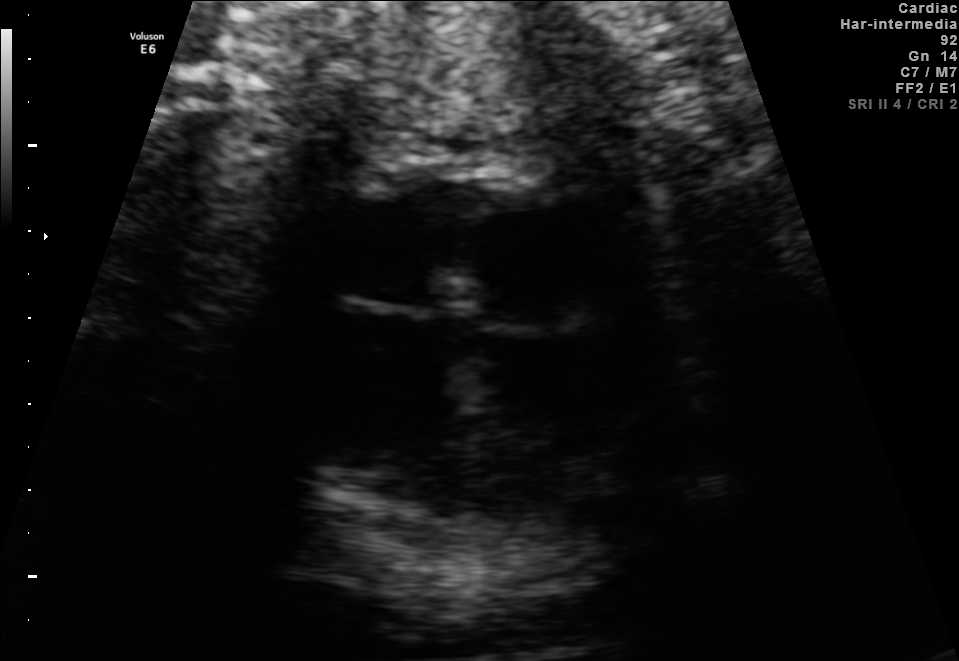
This is a 2D ultrasound frame. Does it show fetal abdomen, fetal brain, fetal femur, fetal thorax, maternal cervix, or other? If it's fetal brain and one of the three standard brain planes (trans-thalamic, trans-cerebellum, trans-ventricular), name which.

Fetal thorax